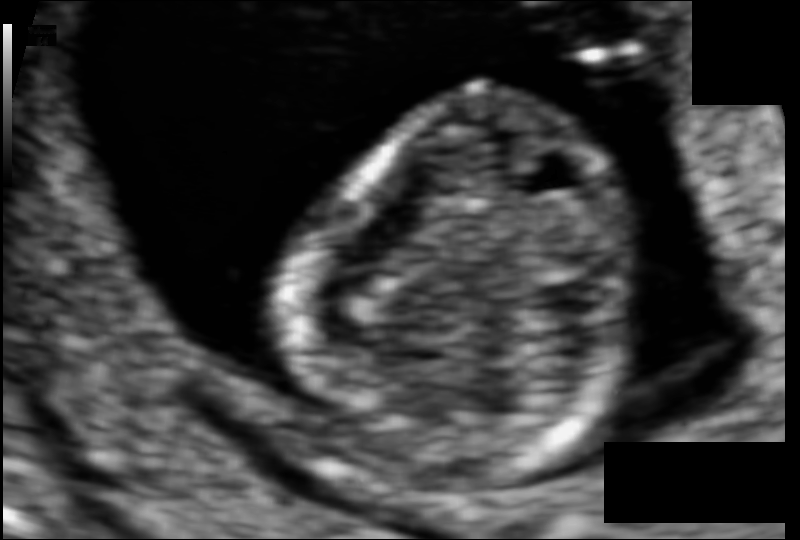
In this fetal head ultrasound, give the bounding box of the fetal head. Image width: 48.3 mm.

[301,97,646,482]